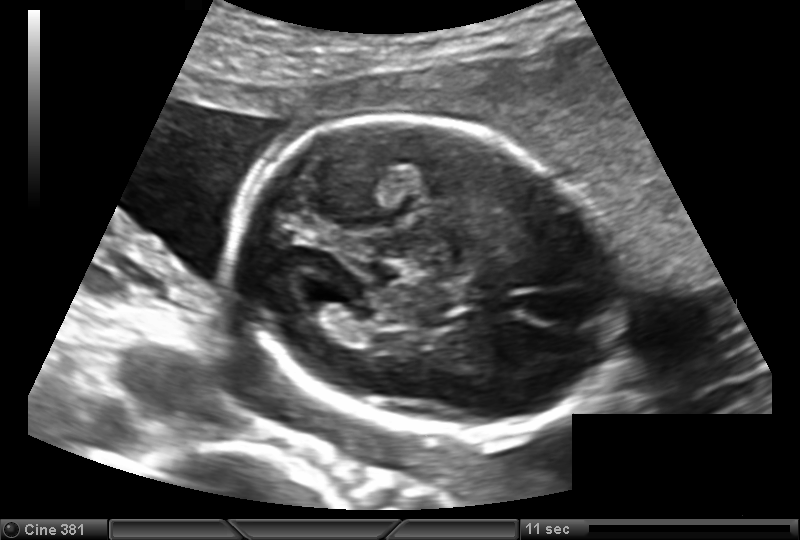
Fetal head ultrasound. Image width: 111.0 mm. Locate the lateral ventricle.

Lateral ventricle: [292,276,351,335]